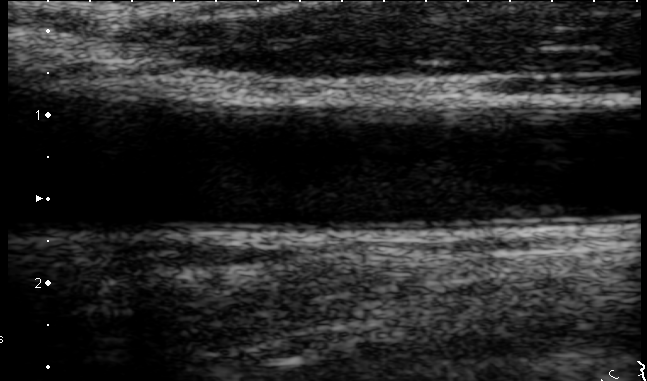
Which standard ultrasound plane is shown: fetal abdomen, fetal brain, fetal femur, fetal thorax, maternal cervix, or other? If it's fetal brain and one of the three standard brain planes (trans-thalamic, trans-cerebellum, trans-ventricular), name which.

Other